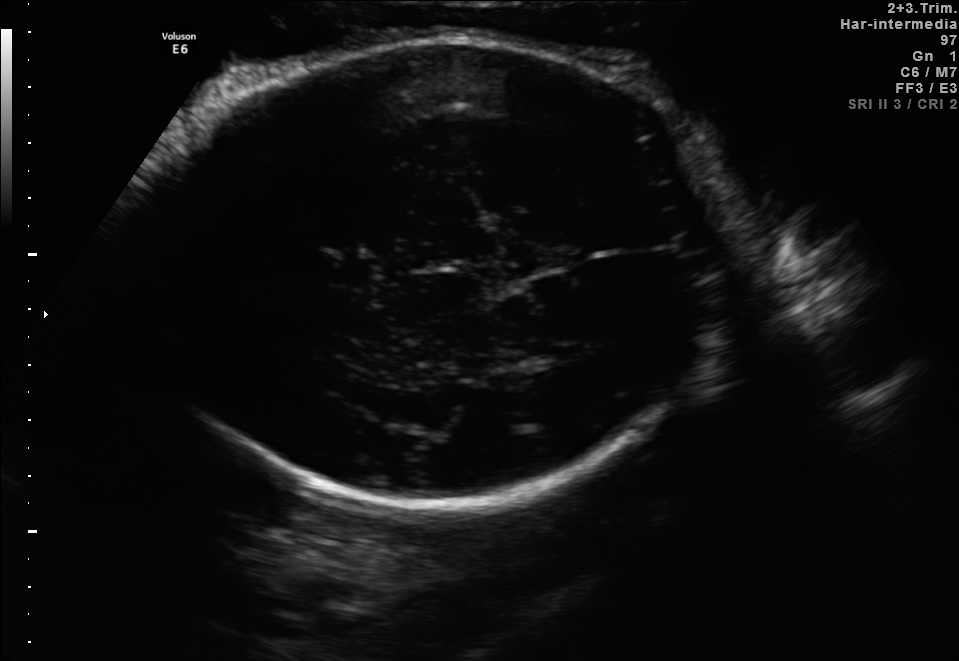
Fetal brain, trans-thalamic plane. Where is the fetal head?

Head bounding box: [137,34,726,509]